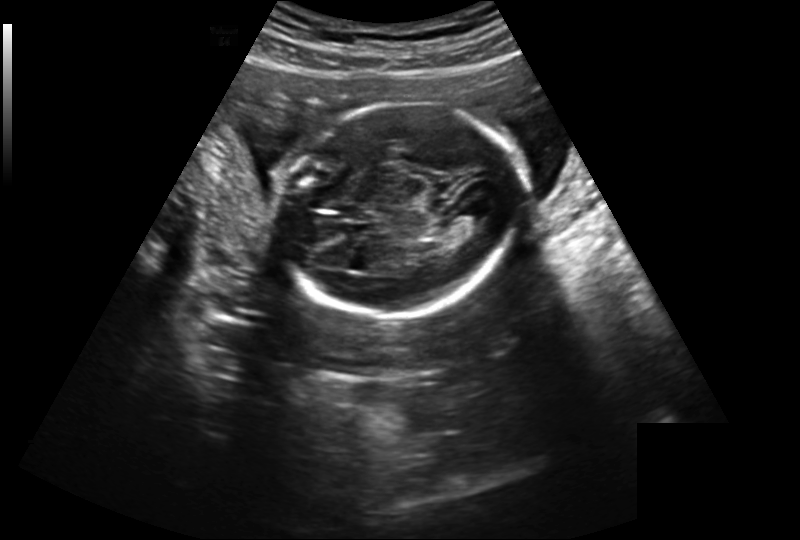
Fetal head ultrasound. Image width: 191.4 mm. Locate the cavum septum pellucidum.

CSP: [340,203,369,218]